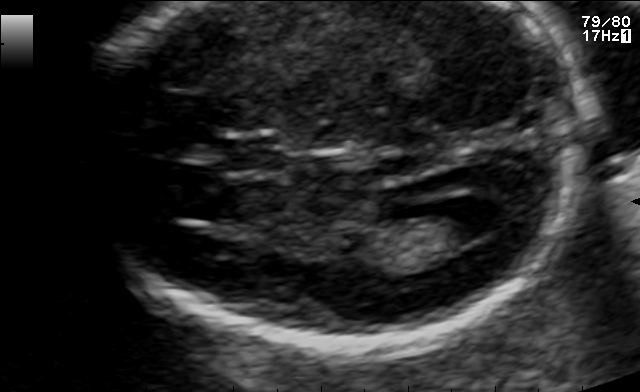
Fetal brain, trans-ventricular plane. Locate the cavum septum pellucidum (CSP) and lateral ventricle (LV), if visible. Give bounding boxes as [x1,y1,x2,y2].

CSP: [222,135,280,172]
Lateral ventricle: [424,184,511,251]